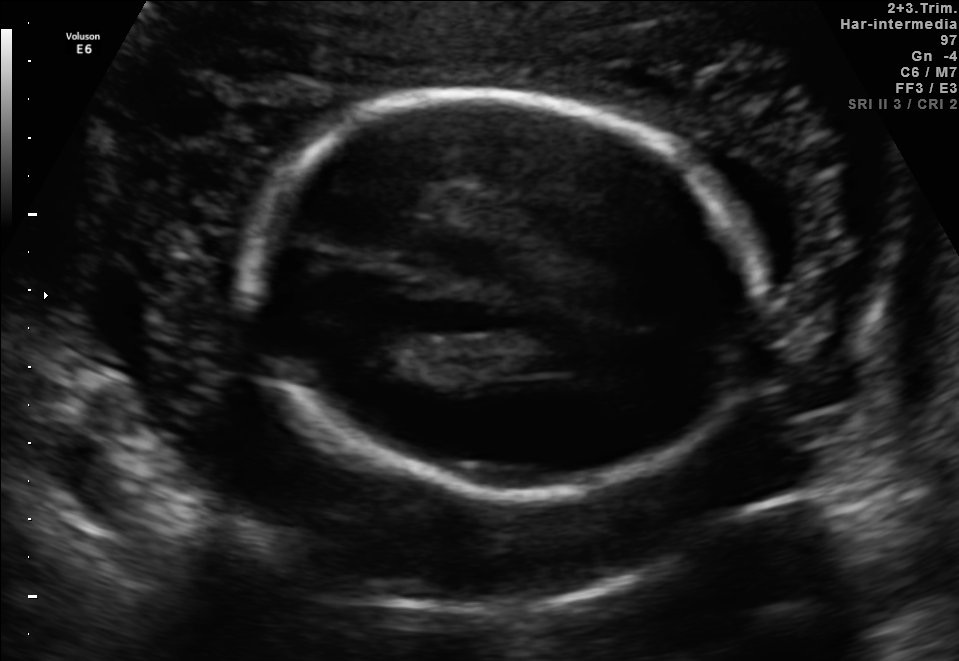
Which standard ultrasound plane is shown: fetal abdomen, fetal brain, fetal femur, fetal thorax, maternal cervix, or other? If it's fetal brain and one of the three standard brain planes (trans-thalamic, trans-cerebellum, trans-ventricular), name which.

Fetal brain (trans-thalamic plane)